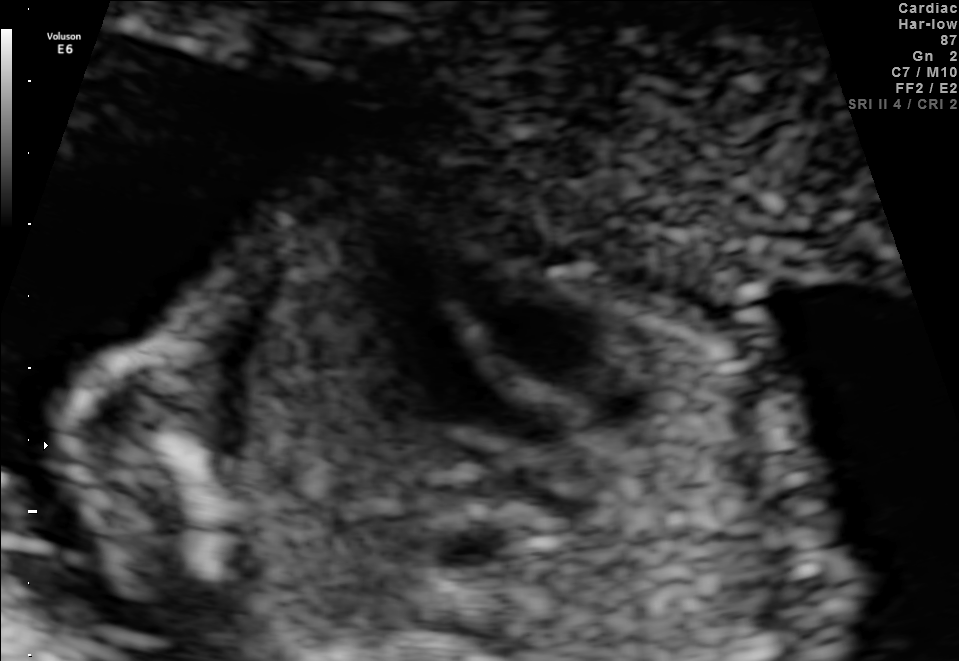
Which standard ultrasound plane is shown: fetal abdomen, fetal brain, fetal femur, fetal thorax, maternal cervix, or other? If it's fetal brain and one of the three standard brain planes (trans-thalamic, trans-cerebellum, trans-ventricular), name which.

Fetal thorax